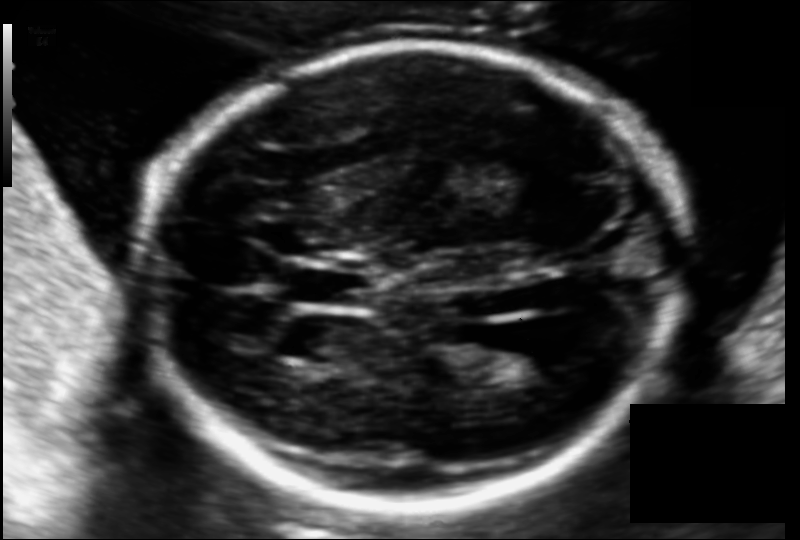
Fetal head ultrasound. Image width: 94.4 mm. Locate the fetal head.

Head: [143,45,683,508]